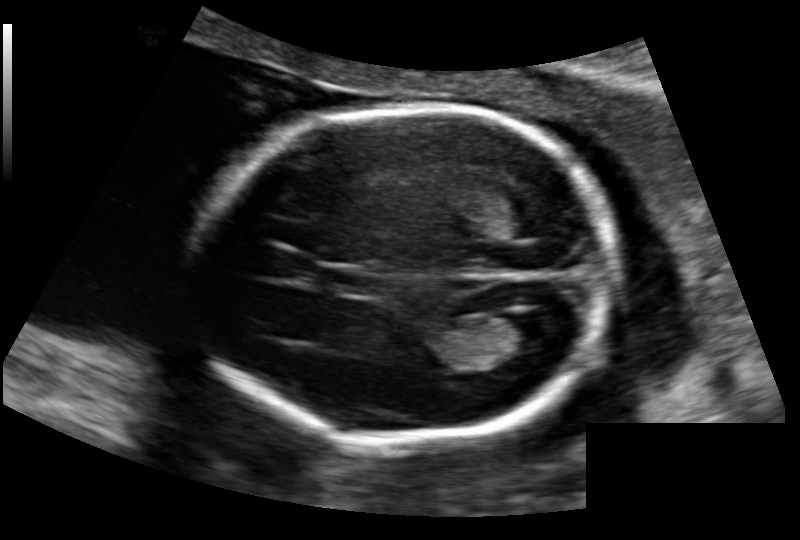
In this fetal head ultrasound, give the bounding box of the cavum septum pellucidum. Image width: 108.9 mm.

[325,267,377,297]